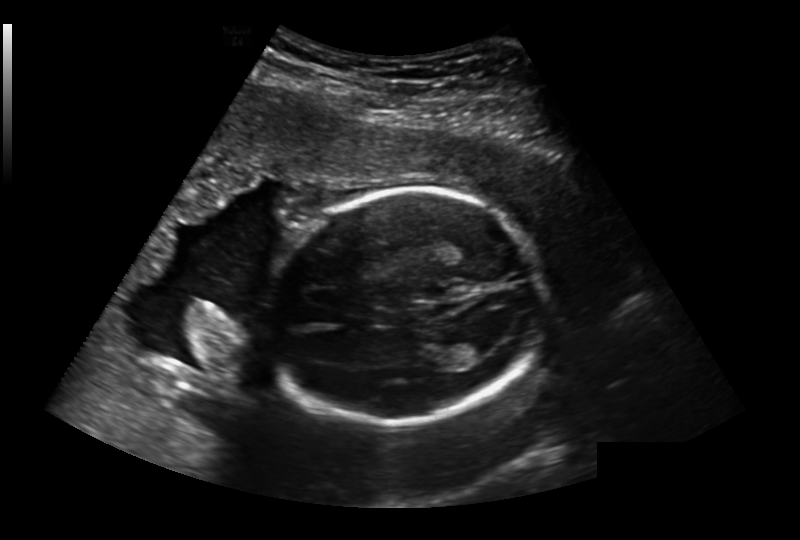
Estimate the fetal head circumference from this 2D ultrasound.

Head circumference: 193.1 mm (image width 188.7 mm).